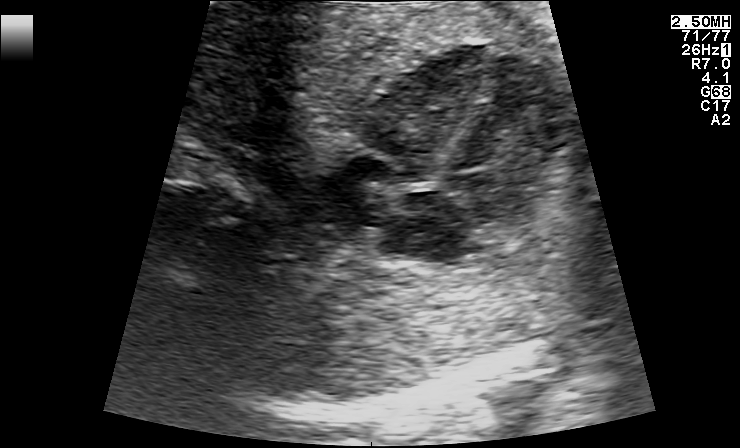
Identify the standard plane in this ultrasound image: fetal abdomen, fetal brain, fetal femur, fetal thorax, maternal cervix, or other. If it's fetal brain and one of the three standard brain planes (trans-thalamic, trans-cerebellum, trans-ventricular), name which.

Fetal thorax